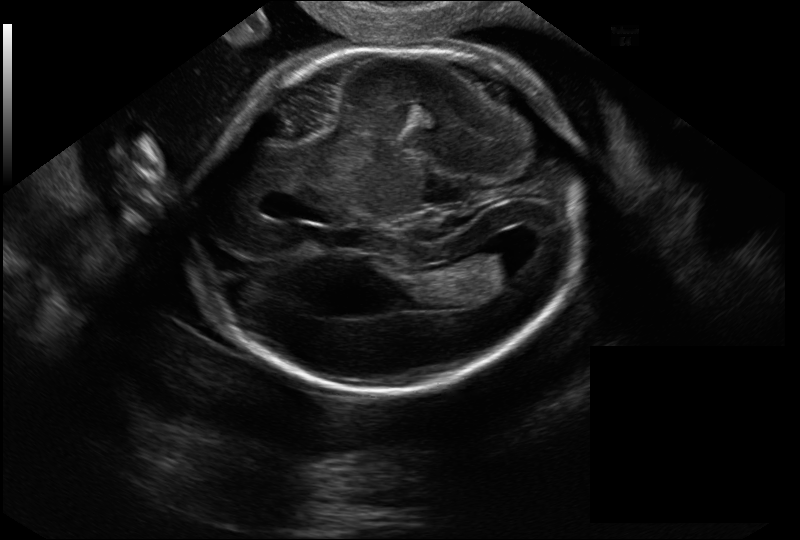
Fetal head ultrasound. Image width: 115.6 mm. Locate the fetal head.

Head: [194,48,587,392]